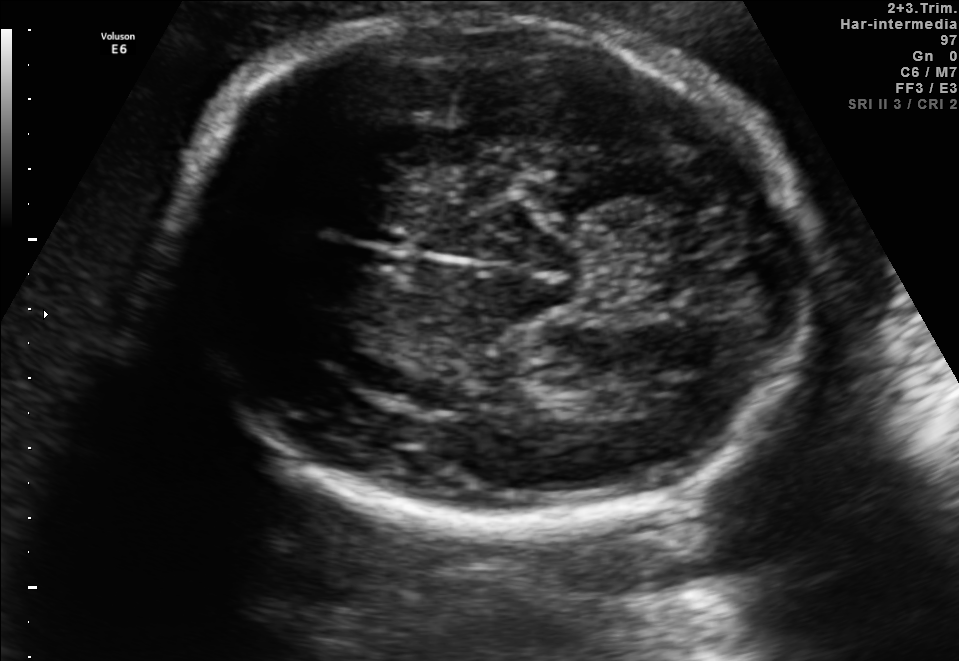
Fetal brain, trans-thalamic plane. Locate the fetal head.

Head: [170,15,809,524]